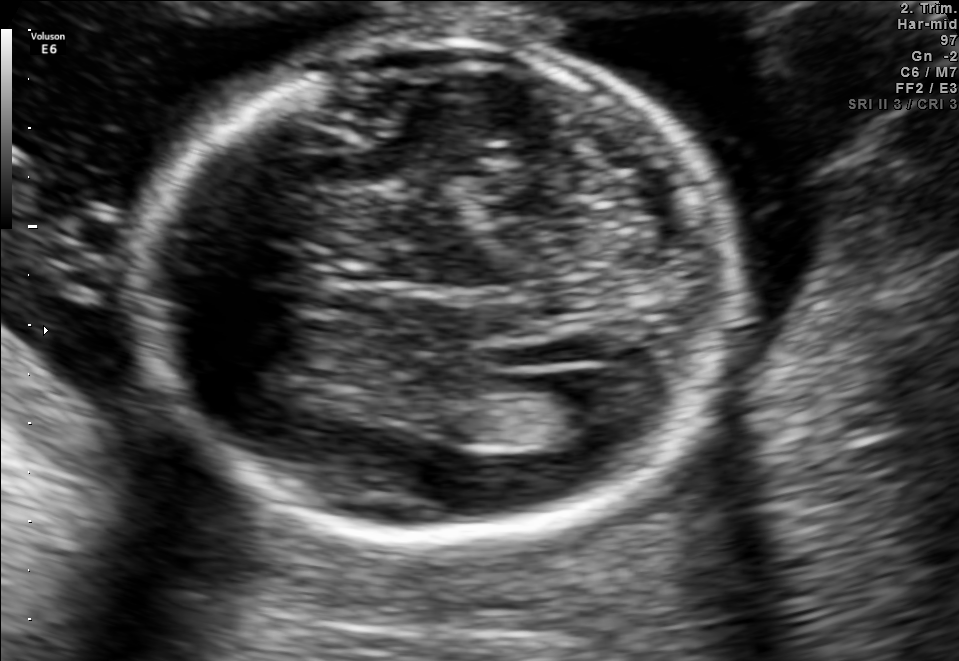
This is a 2D ultrasound frame. Does it show fetal abdomen, fetal brain, fetal femur, fetal thorax, maternal cervix, or other? If it's fetal brain and one of the three standard brain planes (trans-thalamic, trans-cerebellum, trans-ventricular), name which.

Fetal brain (trans-ventricular plane)